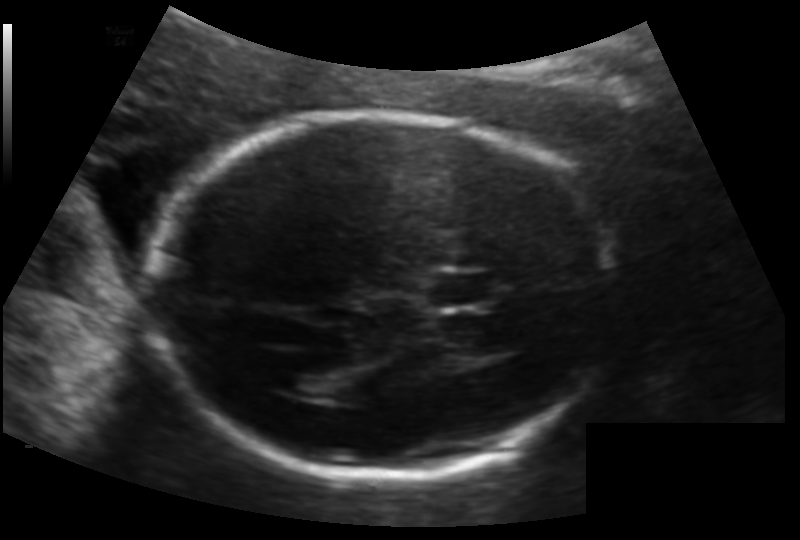
In this fetal head ultrasound, give bounding boxes for the head outline, cavum septum pellucidum (CSP), and lateral ventricle (LV), where visible. Image width: 106.4 mm.

Head: [157,113,618,481]
CSP: [425,268,498,310]
Lateral ventricle: [276,369,330,398]